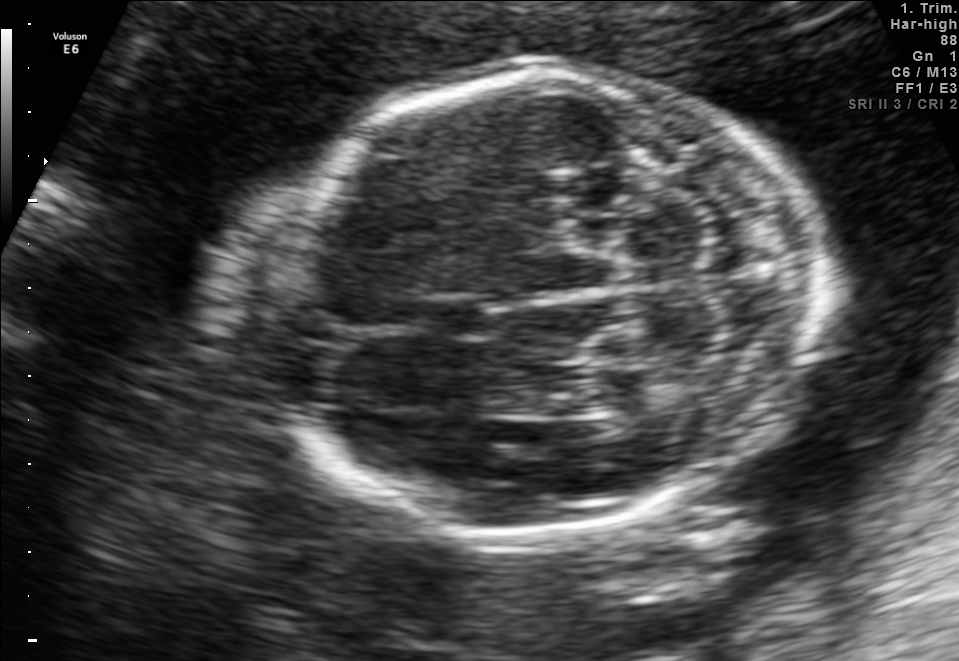
Fetal brain, trans-cerebellum plane. Locate the fetal head.

Head: [243,71,818,530]